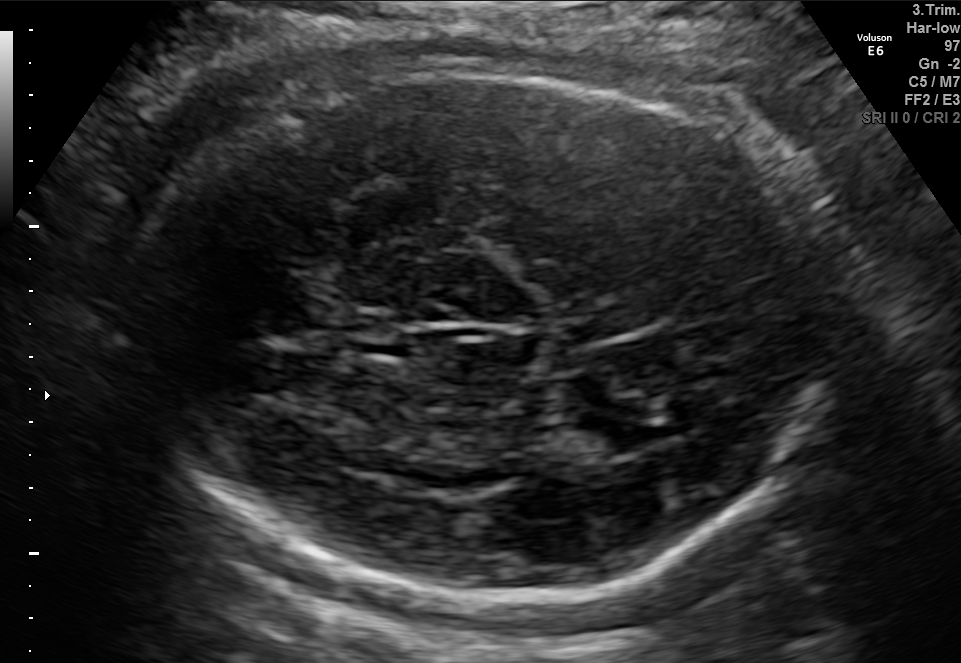
Fetal brain, trans-thalamic plane. Where is the cavum septum pellucidum?

CSP bounding box: [351,336,417,360]